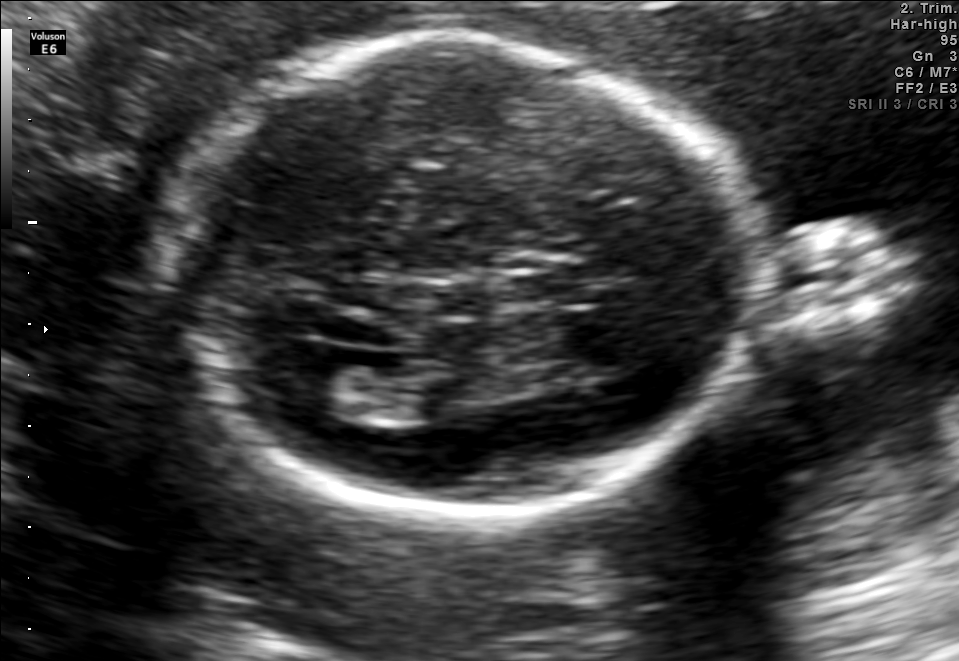
Fetal brain, trans-ventricular plane. Where is the fetal head?

Head bounding box: [154,32,769,521]